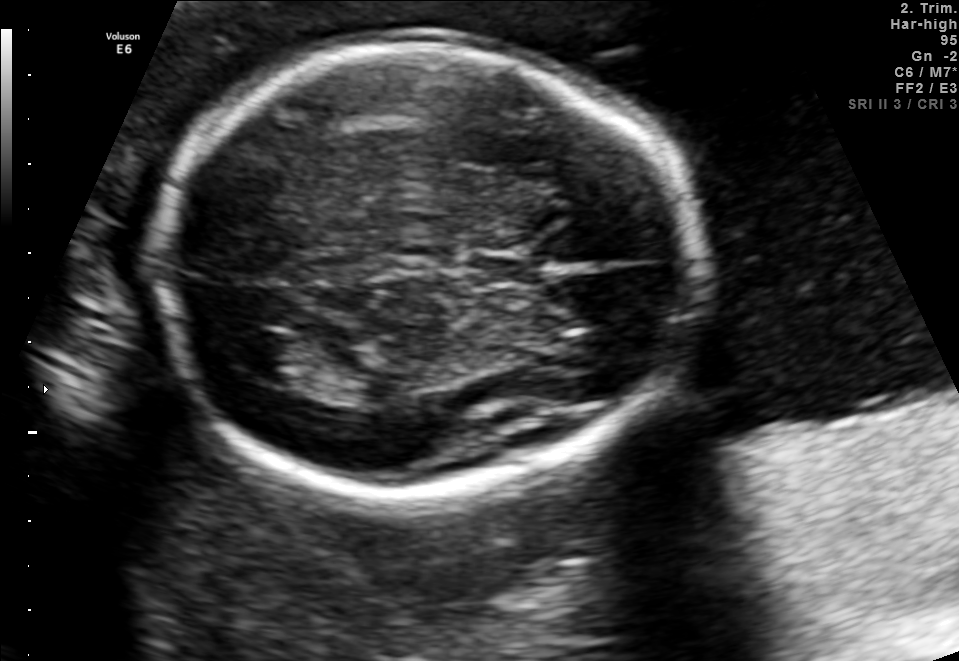
Fetal brain, trans-thalamic plane. Locate the fetal head.

Head: [151,49,700,490]